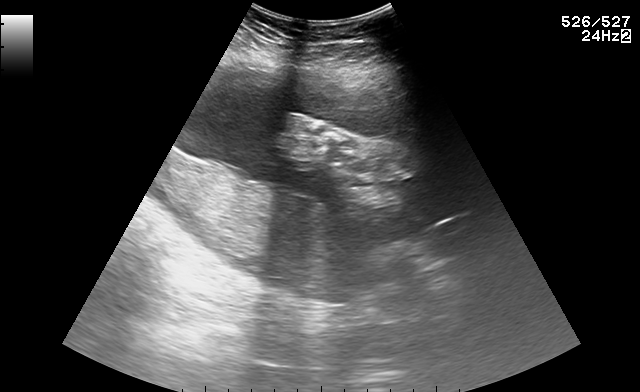
This is a 2D ultrasound frame. Does it show fetal abdomen, fetal brain, fetal femur, fetal thorax, maternal cervix, or other? If it's fetal brain and one of the three standard brain planes (trans-thalamic, trans-cerebellum, trans-ventricular), name which.

Other